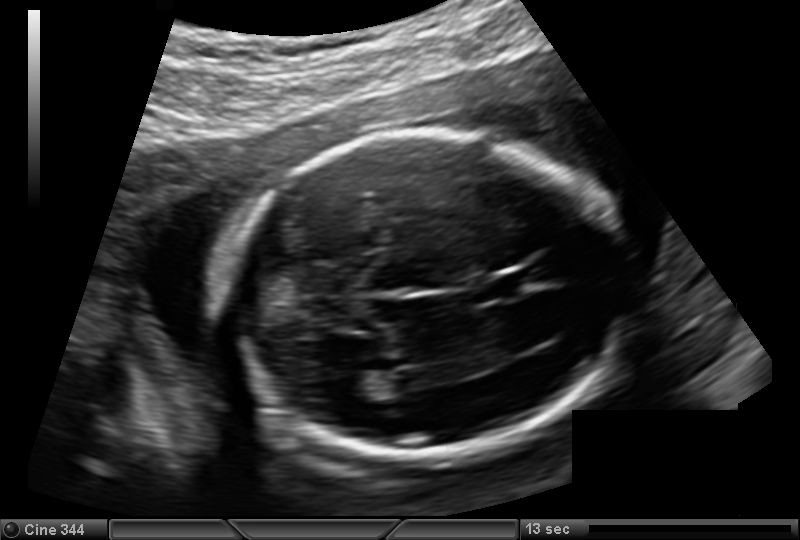
Measure the fetal head circumference shown in this ultrasound image. Image width: 115.3 mm.

Head circumference: 173.4 mm.